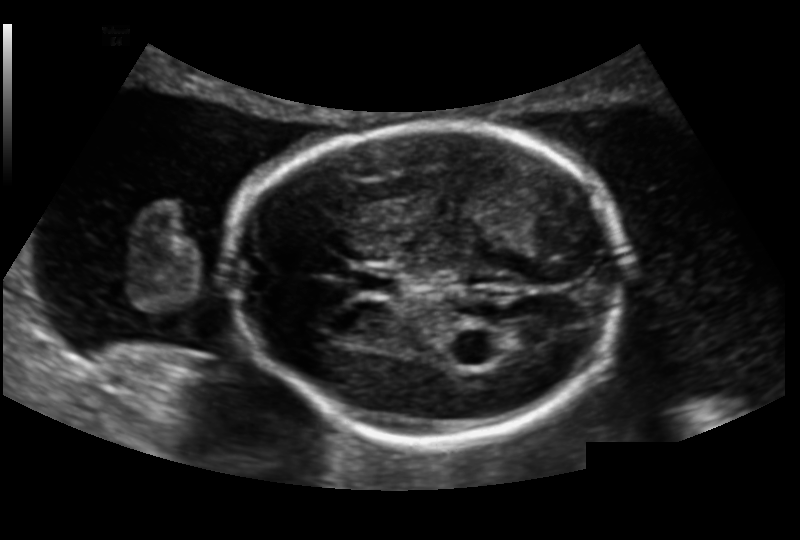
Fetal head ultrasound. Image width: 121.1 mm. Where is the lateral ventricle?

Lateral ventricle bounding box: [496,318,553,355]